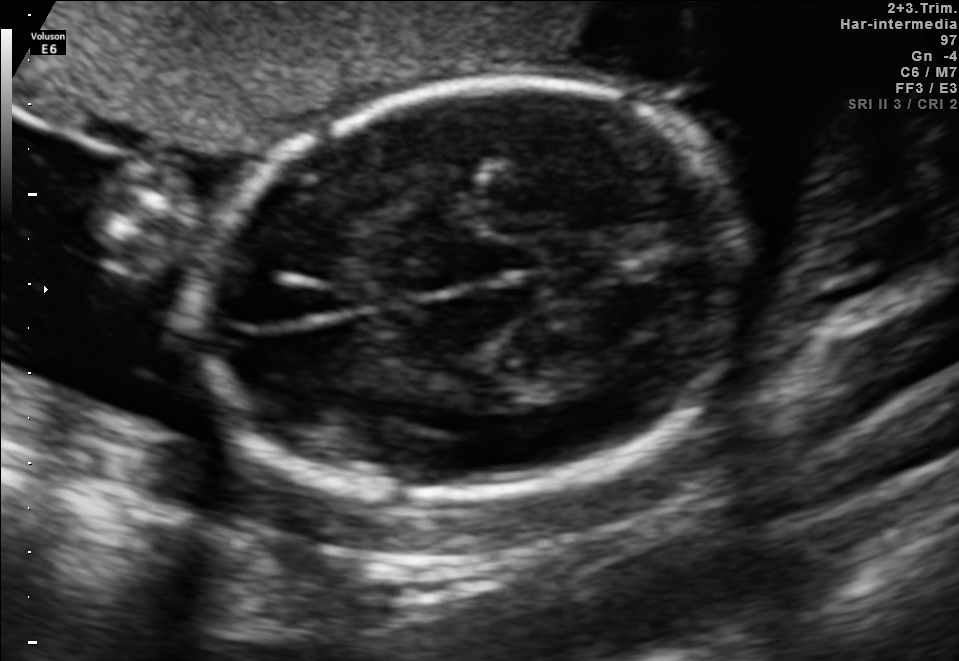
Identify the standard plane in this ultrasound image: fetal abdomen, fetal brain, fetal femur, fetal thorax, maternal cervix, or other. If it's fetal brain and one of the three standard brain planes (trans-thalamic, trans-cerebellum, trans-ventricular), name which.

Fetal brain (trans-thalamic plane)